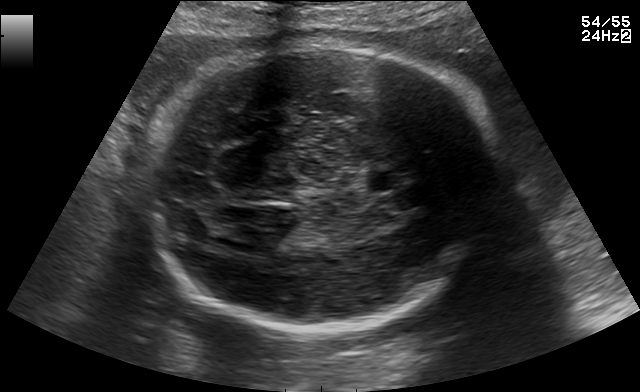
Fetal brain, trans-thalamic plane. Locate the cavum septum pellucidum.

CSP: [365,166,407,194]